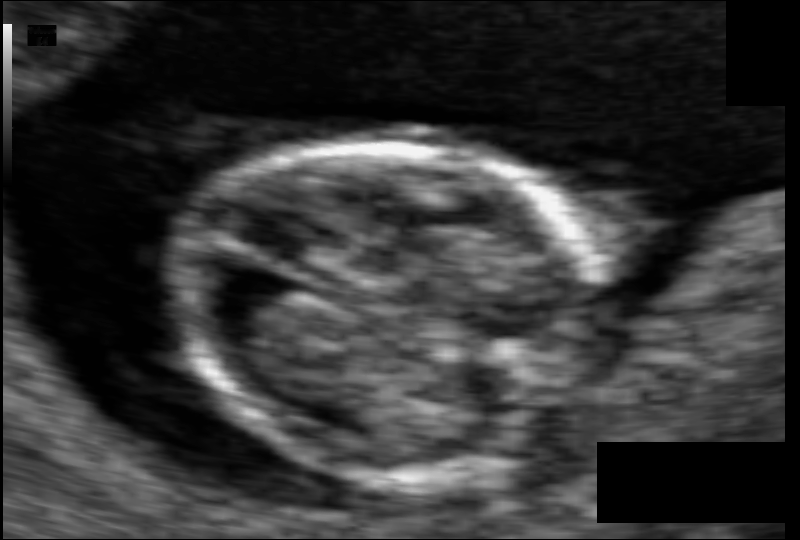
Fetal head ultrasound. Image width: 43.6 mm. Locate the fetal head and, if visible, the cavum septum pellucidum (CSP) and lateral ventricle (LV). Give bounding boxes as [x1,y1,x2,y2].

Head: [173,144,606,478]